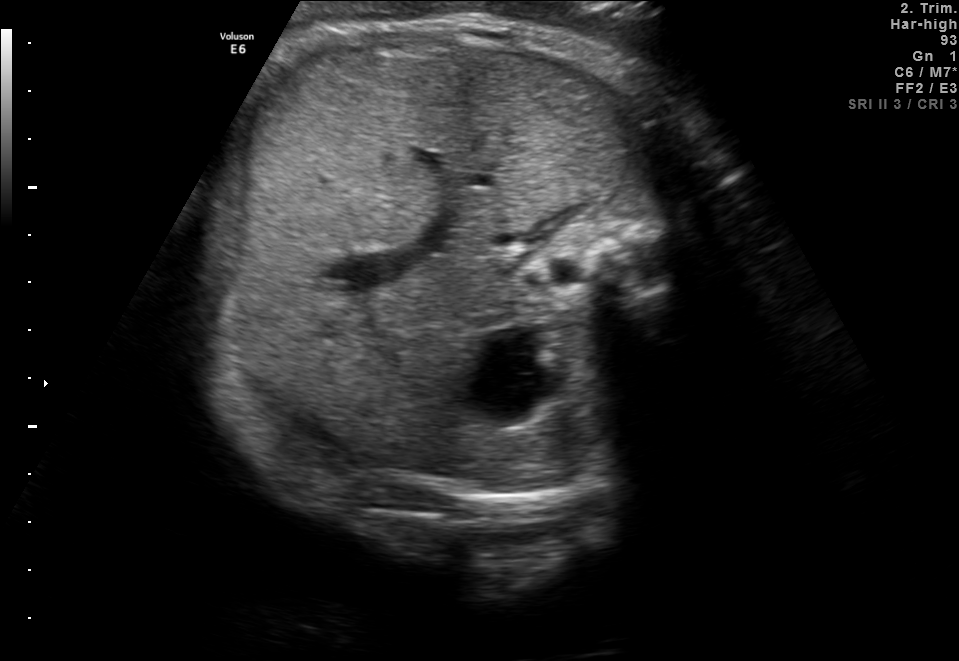
Which standard ultrasound plane is shown: fetal abdomen, fetal brain, fetal femur, fetal thorax, maternal cervix, or other? If it's fetal brain and one of the three standard brain planes (trans-thalamic, trans-cerebellum, trans-ventricular), name which.

Fetal abdomen